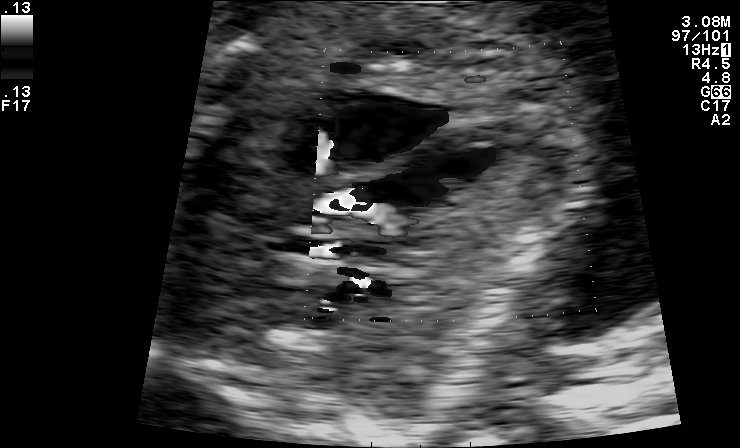
Which standard ultrasound plane is shown: fetal abdomen, fetal brain, fetal femur, fetal thorax, maternal cervix, or other? If it's fetal brain and one of the three standard brain planes (trans-thalamic, trans-cerebellum, trans-ventricular), name which.

Other